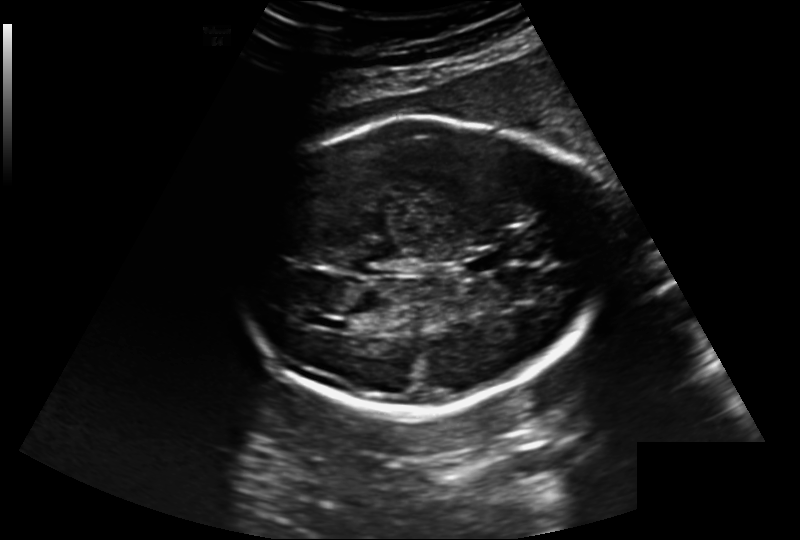
Fetal head ultrasound. Image width: 175.6 mm. Locate the fetal head and, if visible, the cavum septum pellucidum (CSP) and lateral ventricle (LV). Give bounding boxes as [x1,y1,x2,y2].

Head: [235,115,610,413]
CSP: [462,251,500,278]
Lateral ventricle: [315,314,351,334]